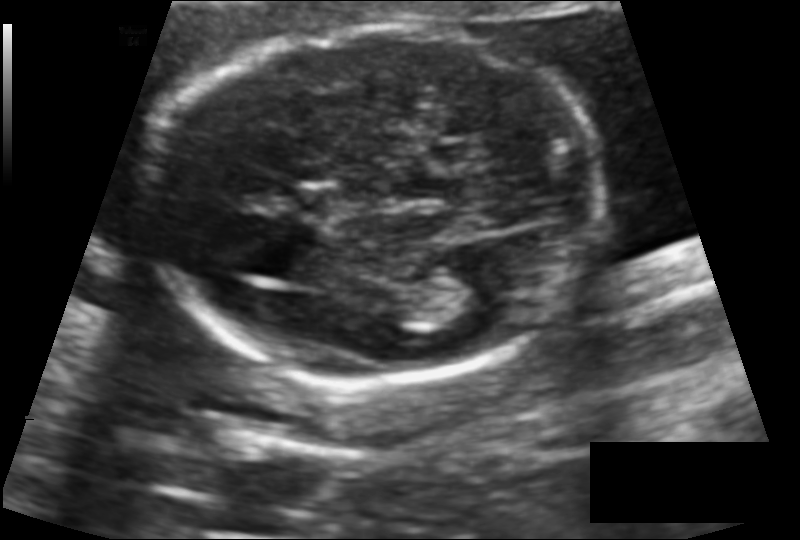
Fetal head ultrasound. Image width: 94.4 mm. Where is the fetal head?

Head bounding box: [146,27,604,381]